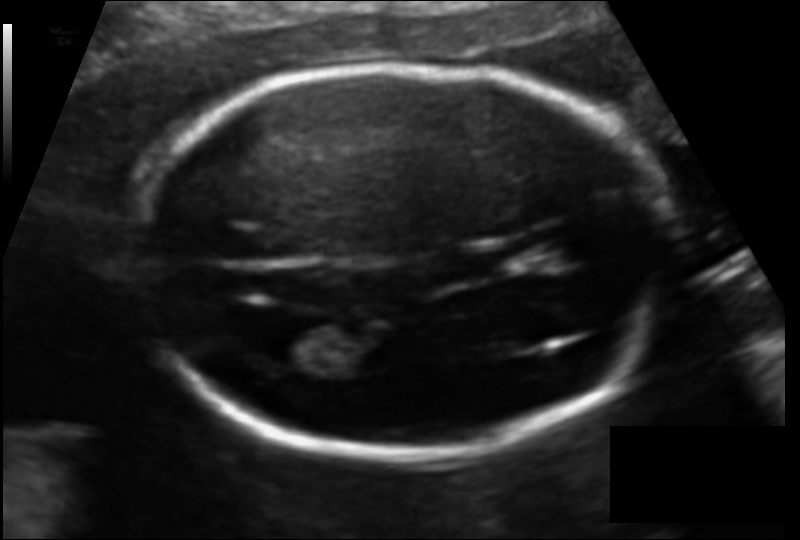
What is the fetal head circumference? Image width is 87.6 mm.

165.6 mm